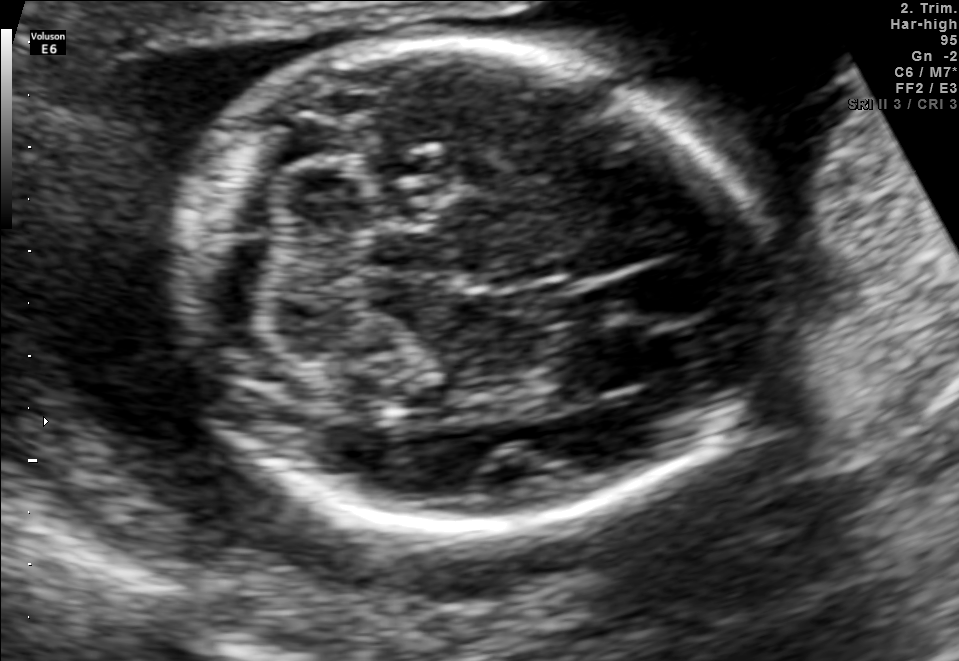
Fetal brain, trans-cerebellum plane. Locate the fetal head.

Head: [183,41,770,532]